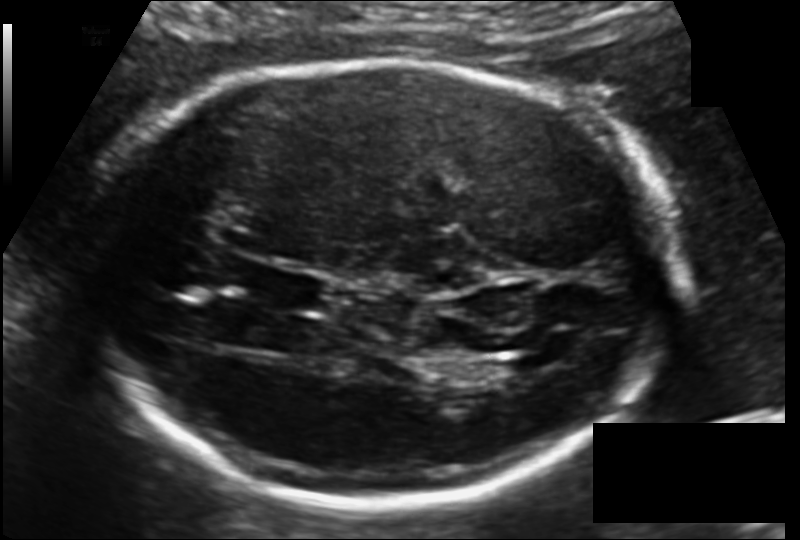
Fetal head ultrasound. Image width: 107.8 mm. Where is the cavum septum pellucidum?

CSP bounding box: [254,264,326,315]